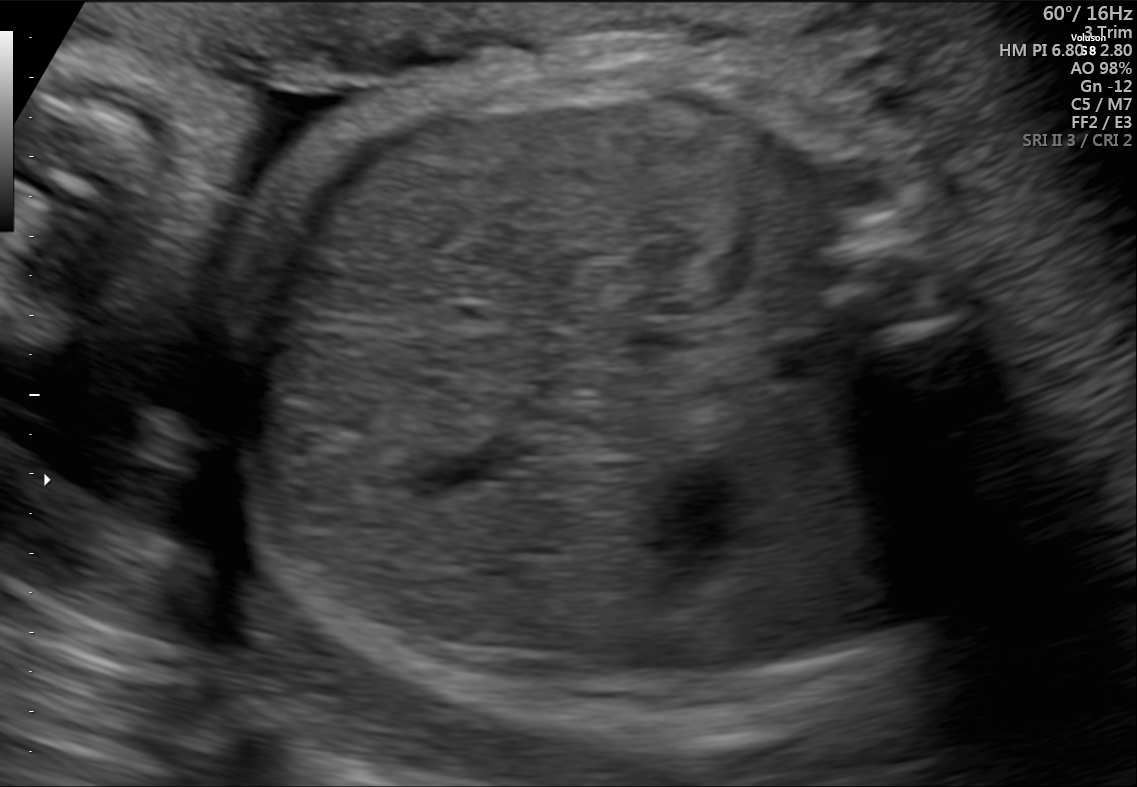
Identify the standard plane in this ultrasound image: fetal abdomen, fetal brain, fetal femur, fetal thorax, maternal cervix, or other. If it's fetal brain and one of the three standard brain planes (trans-thalamic, trans-cerebellum, trans-ventricular), name which.

Fetal abdomen